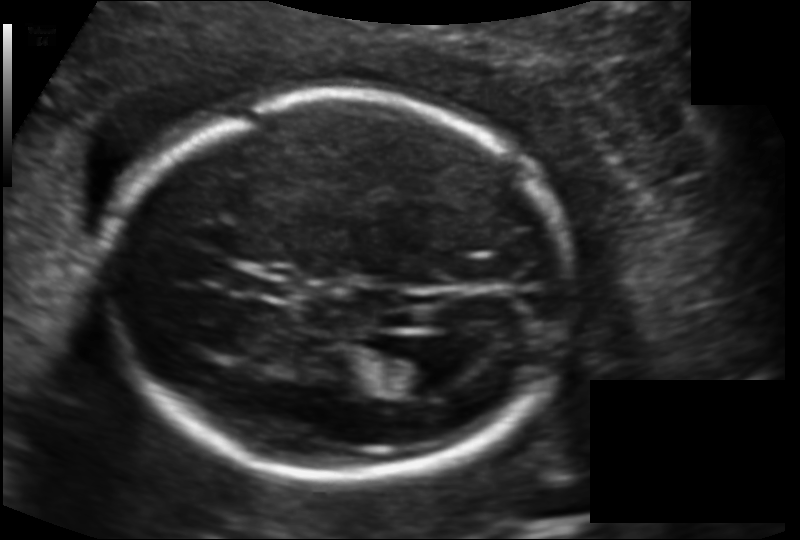
In this fetal head ultrasound, give bounding boxes for the head outline, cavum septum pellucidum (CSP), and lateral ventricle (LV), where visible. Image width: 107.3 mm.

Head: [108,92,565,482]
CSP: [234,268,289,302]
Lateral ventricle: [382,356,443,395]